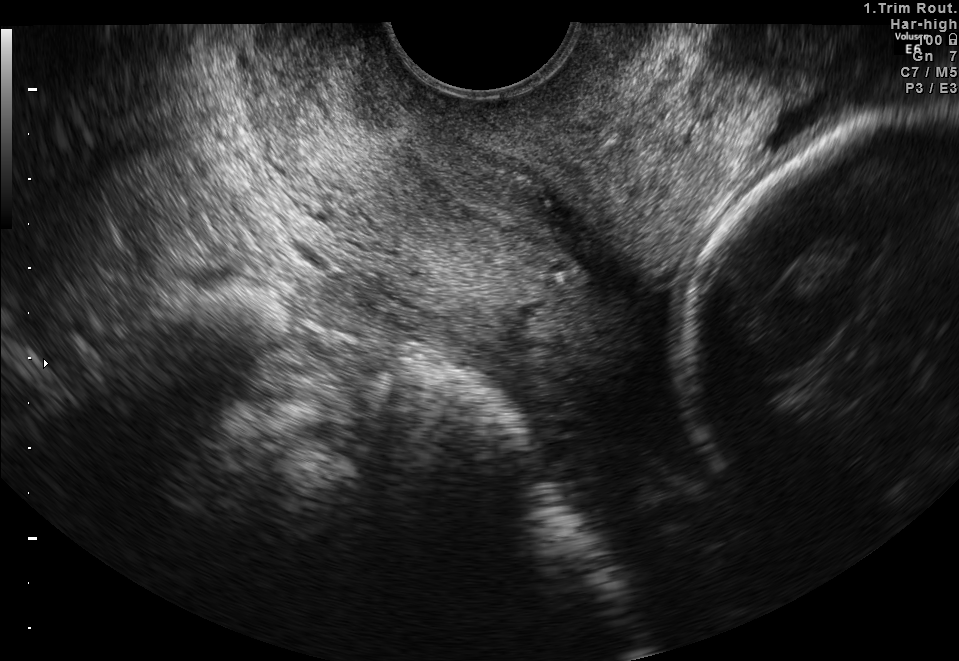
Classify this ultrasound image as one of these — fetal abdomen, fetal brain, fetal femur, fetal thorax, maternal cervix, or other. If it's fetal brain and one of the three standard brain planes (trans-thalamic, trans-cerebellum, trans-ventricular), name which.

Maternal cervix